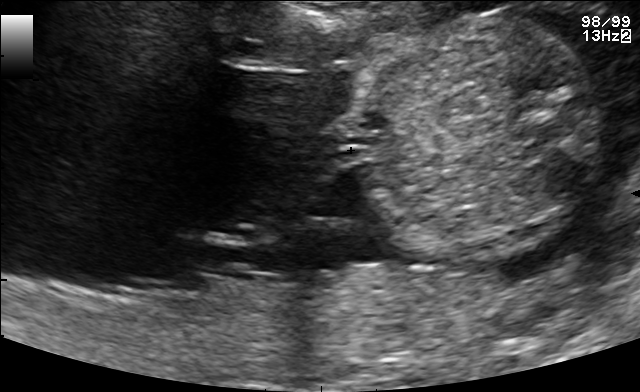
This is a 2D ultrasound frame. Does it show fetal abdomen, fetal brain, fetal femur, fetal thorax, maternal cervix, or other? If it's fetal brain and one of the three standard brain planes (trans-thalamic, trans-cerebellum, trans-ventricular), name which.

Other